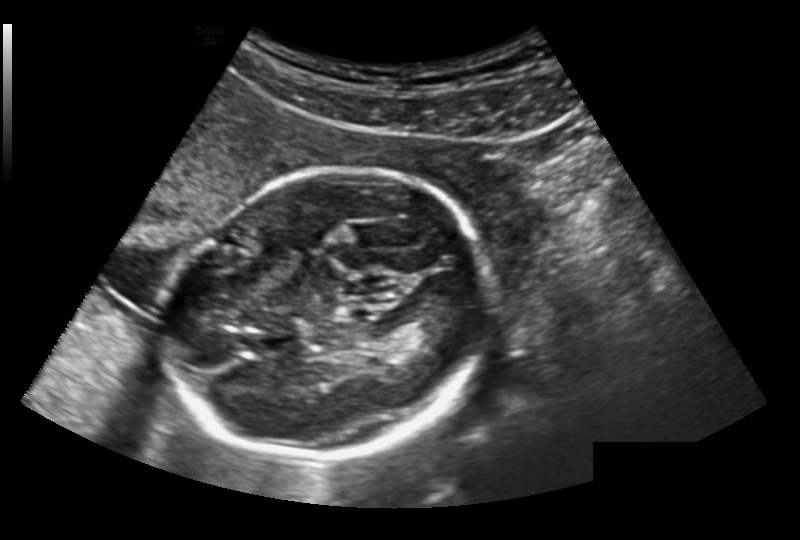
In this fetal head ultrasound, give bounding boxes for the head outline, cavum septum pellucidum (CSP), and lateral ventricle (LV), where visible. Image width: 152.5 mm.

Head: [174,167,485,462]